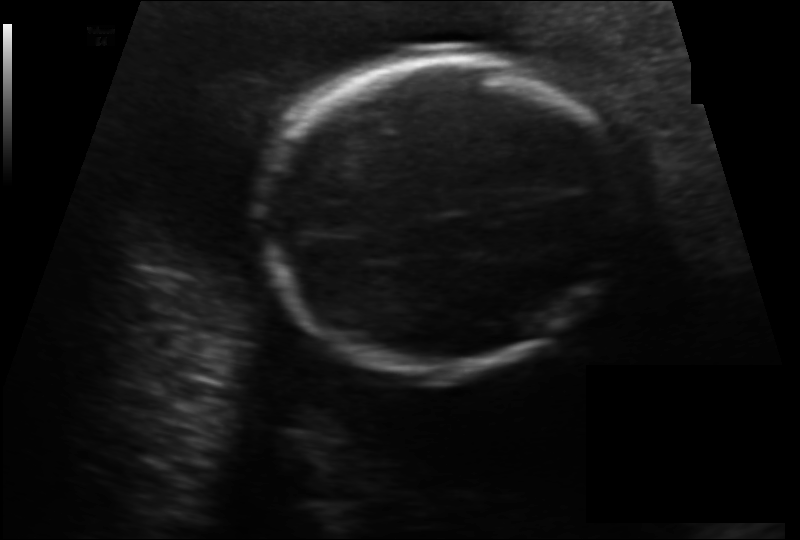
Fetal head ultrasound. Image width: 124.9 mm. Locate the fetal head.

Head: [259,58,626,369]